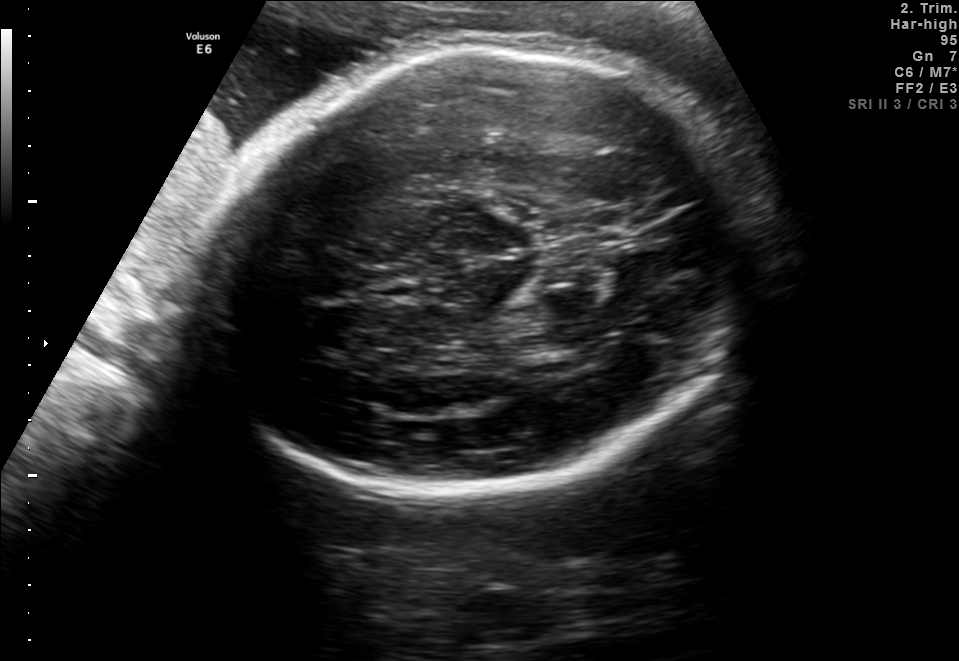
Fetal brain, trans-thalamic plane. Locate the fetal head.

Head: [199,41,754,498]